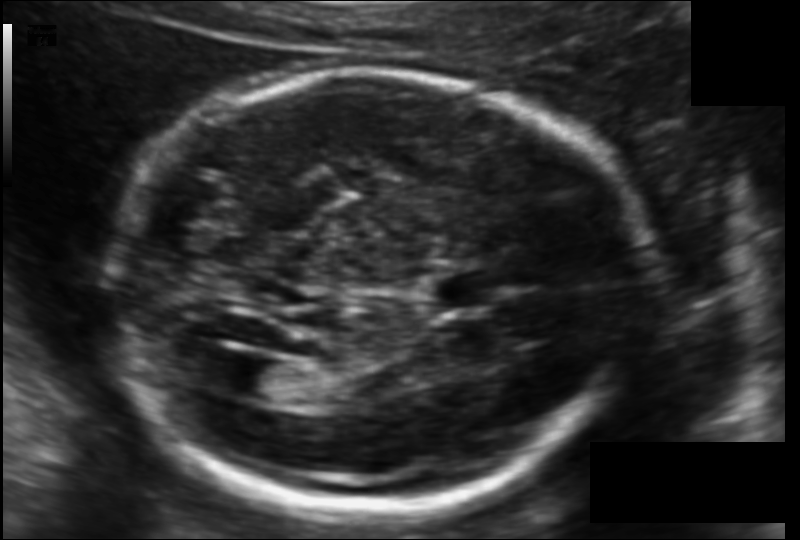
Estimate the fetal head circumference from this 2D ultrasound. Image width: 95.3 mm.

Head circumference: 188.6 mm.